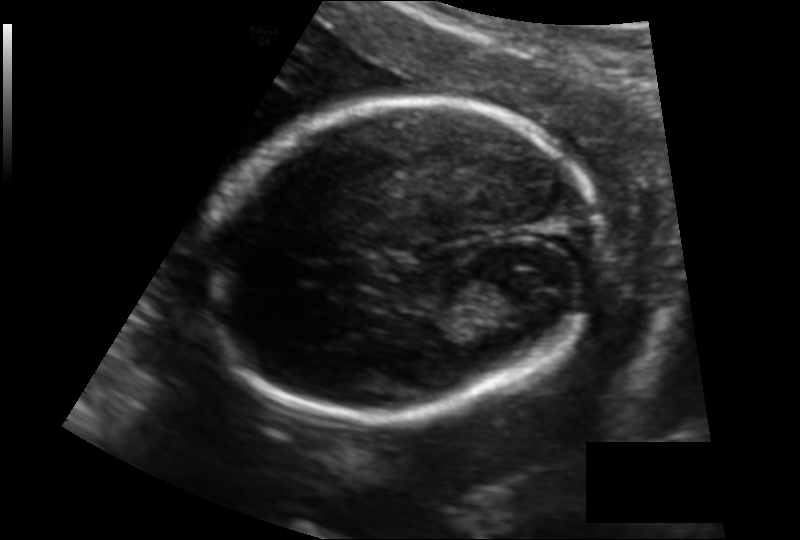
Fetal head ultrasound. Image width: 112.2 mm. Locate the fetal head.

Head: [199,102,600,420]